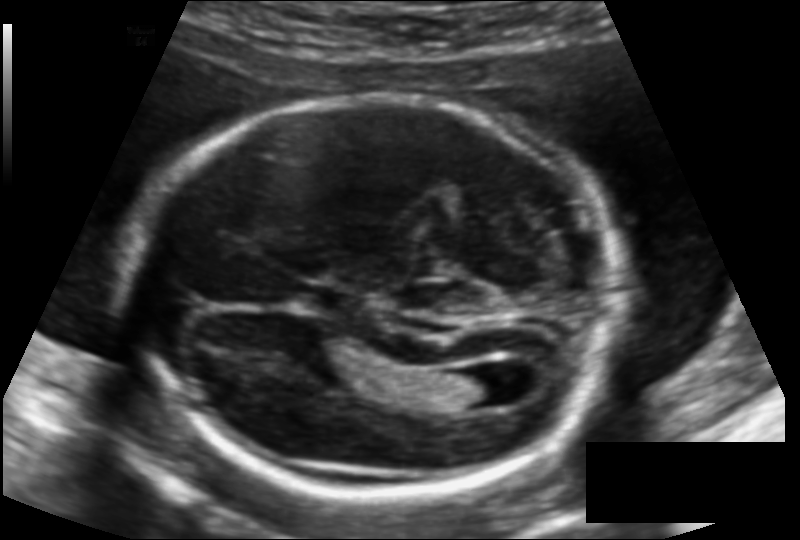
In this fetal head ultrasound, give bounding boxes for the head outline, cavum septum pellucidum (CSP), and lateral ventricle (LV), where visible. Image width: 99.7 mm.

Head: [133,95,614,494]
CSP: [299,281,359,320]
Lateral ventricle: [445,370,510,408]